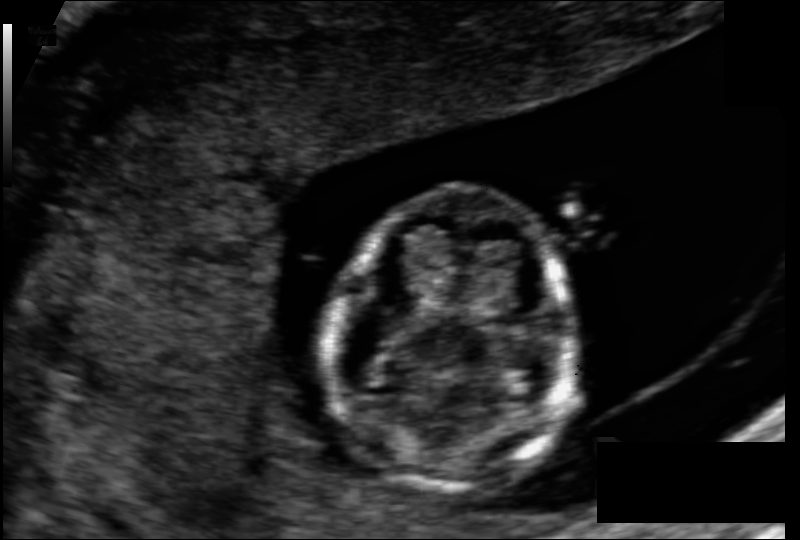
From this fetal ultrasound, estimate the head circumference (image width 77.7 mm).

Head circumference: 87.3 mm.